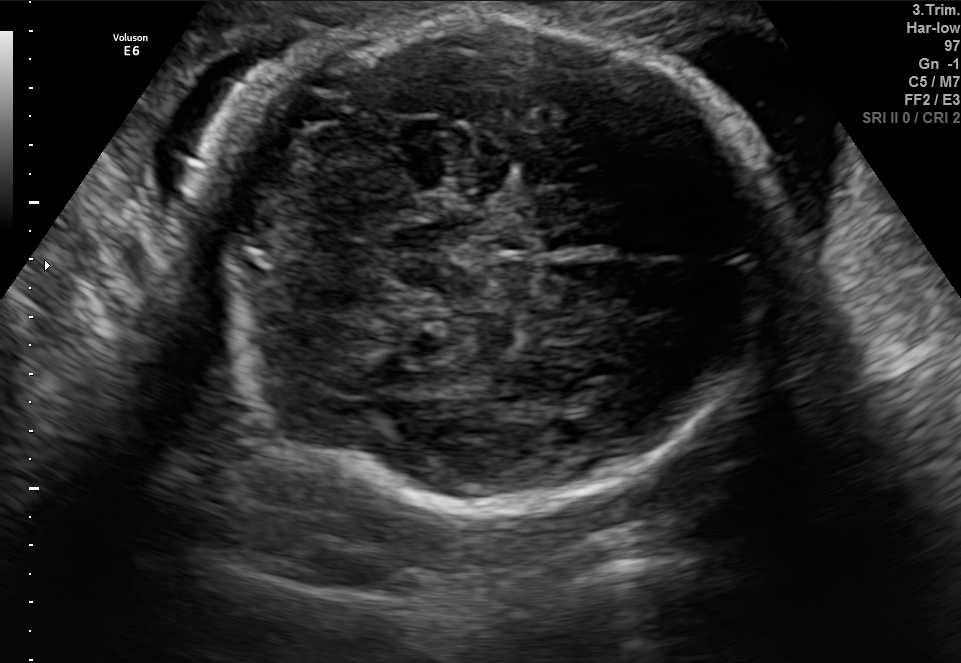
Fetal brain, trans-cerebellum plane. Locate the fetal head.

Head: [184,15,775,502]